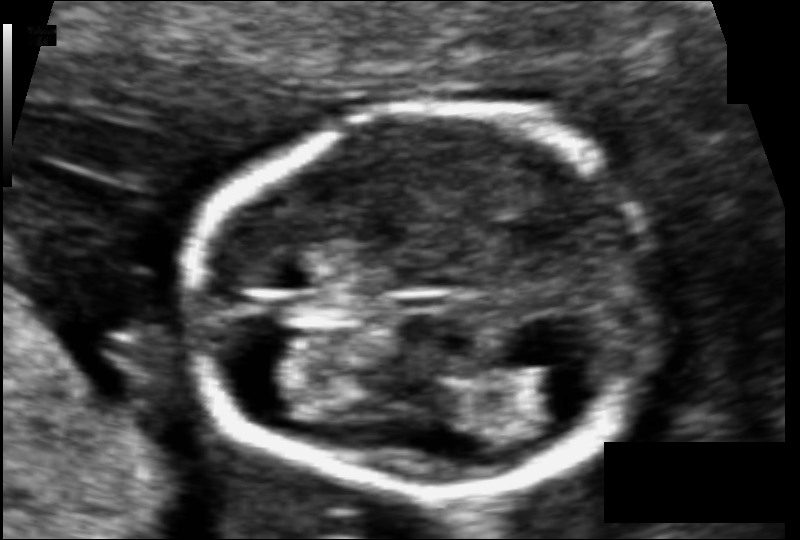
Fetal head ultrasound. Image width: 52.4 mm. Locate the fetal head and, if visible, the cavum septum pellucidum (CSP) and lateral ventricle (LV). Give bounding boxes as [x1,y1,x2,y2].

Head: [189,109,657,493]